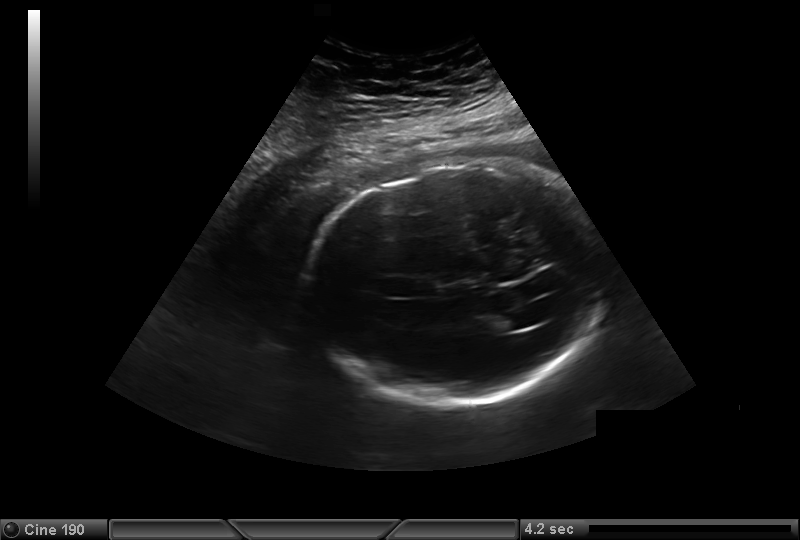
Fetal head ultrasound. Image width: 258.3 mm. Locate the lateral ventricle.

Lateral ventricle: [489,309,527,334]